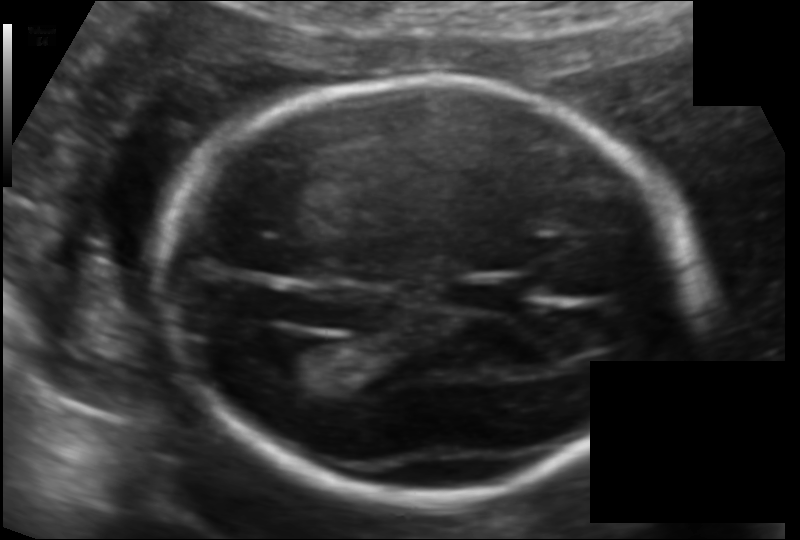
From this fetal ultrasound, estimate the head circumference (image width 94.6 mm).

Head circumference: 181.9 mm.